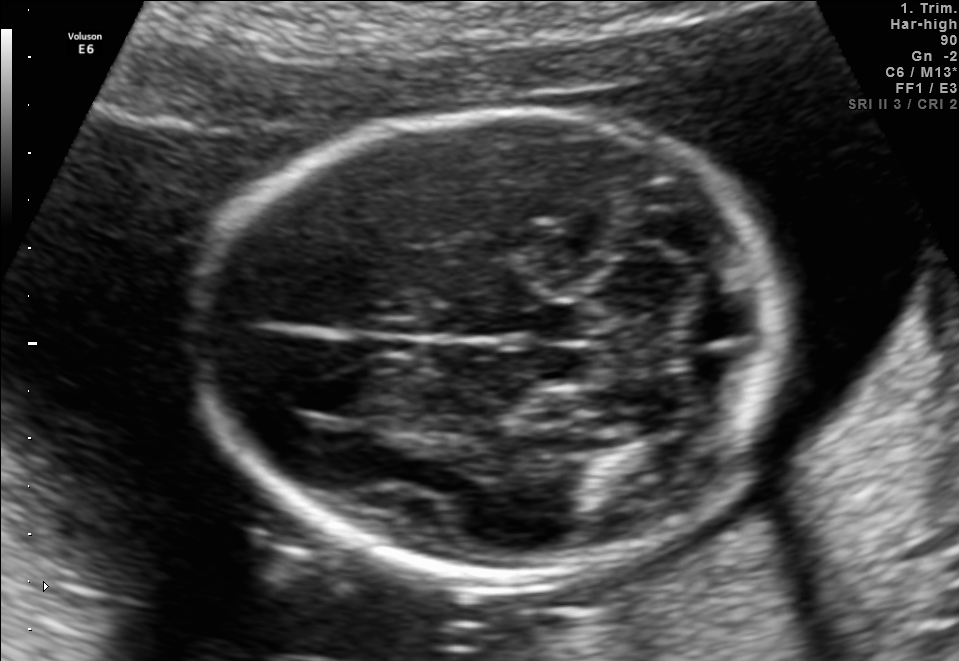
In this fetal brain, trans-cerebellum plane, give bounding boxes for the head outline, cavum septum pellucidum (CSP), and lateral ventricle (LV), where visible.

Head: [205,109,788,572]